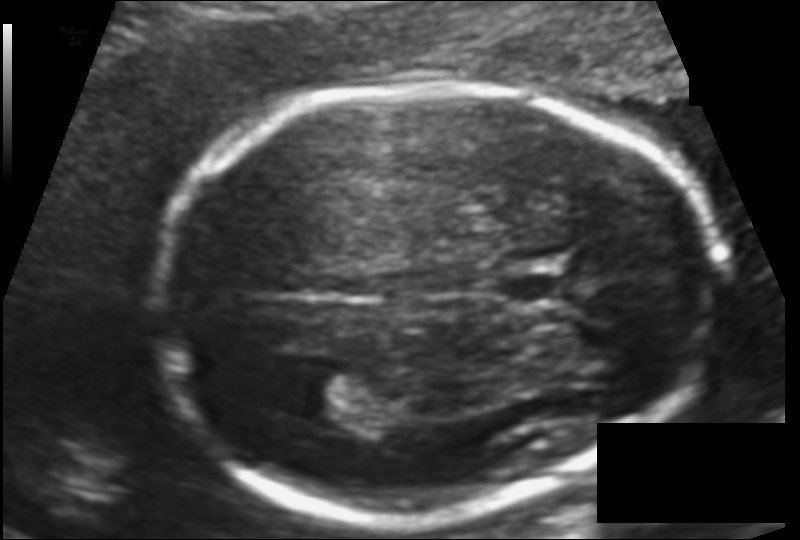
In this fetal head ultrasound, give the bounding box of the fetal head. Image width: 87.8 mm.

[152,84,717,521]